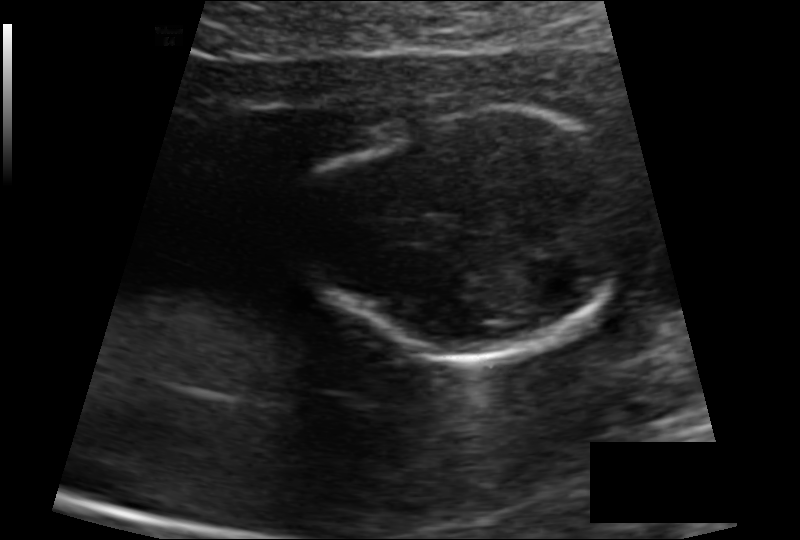
Fetal head ultrasound. Image width: 87.9 mm. Give [x1,y1,x2,y2] bounding boxes for each visible structure among: fetal head, CSP, LV.

Head: [304,108,633,357]